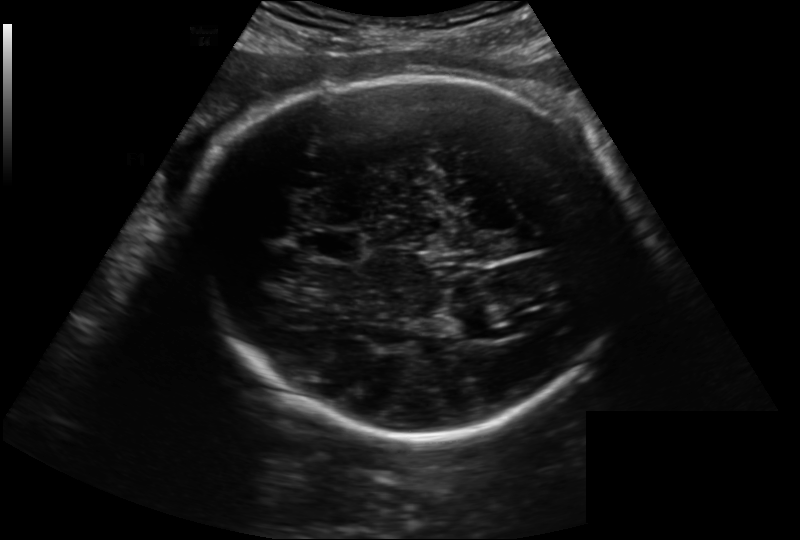
Estimate the fetal head circumference from this 2D ultrasound. Image width: 177.3 mm.

Head circumference: 292.2 mm.